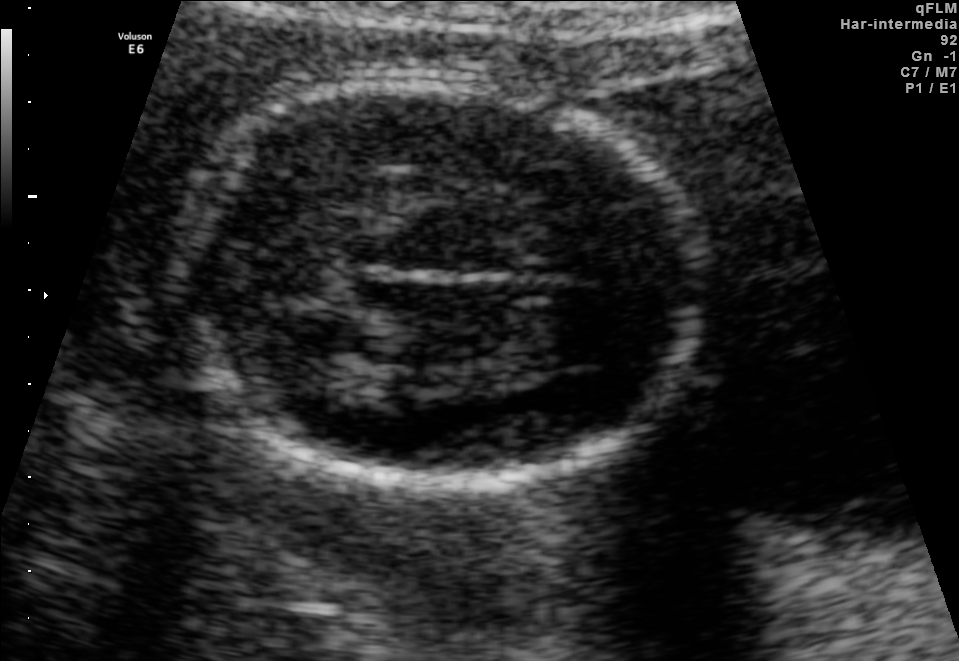
Fetal brain, trans-thalamic plane. Give [x1,y1,x2,y2] bounding boxes for each visible structure among: fetal head, CSP, LV.

Head: [171,78,702,483]